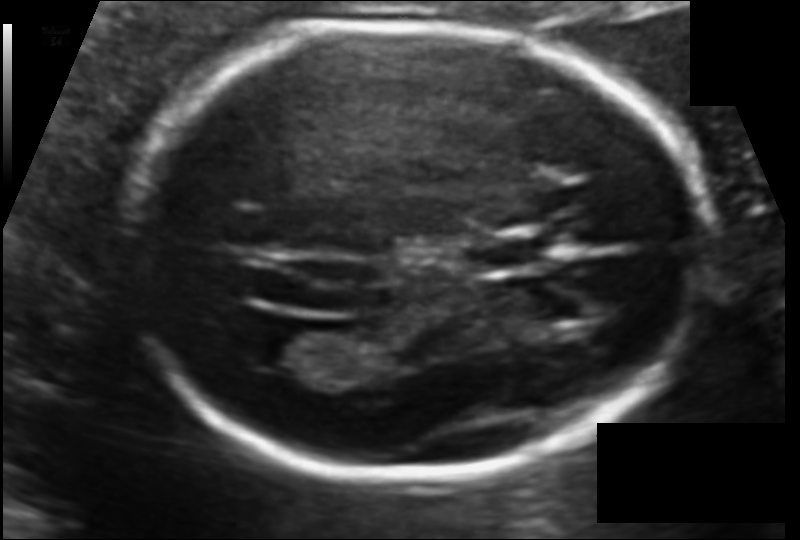
Fetal head ultrasound. Image width: 85.6 mm. Give [x1,y1,x2,y2] bounding boxes for each visible structure among: fetal head, CSP, LV.

Head: [124,25,706,476]
CSP: [468,224,552,279]
Lateral ventricle: [249,328,325,371]